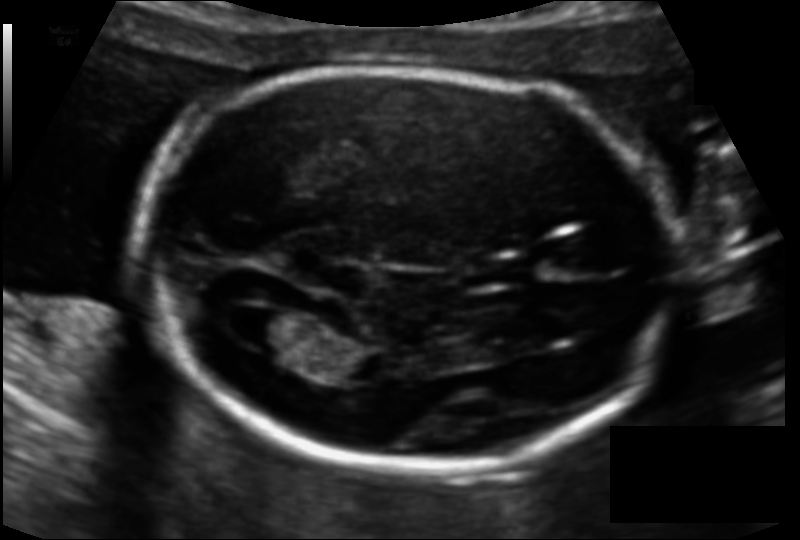
Estimate the fetal head circumference from this 2D ultrasound.

Head circumference: 168.7 mm (image width 89.1 mm).